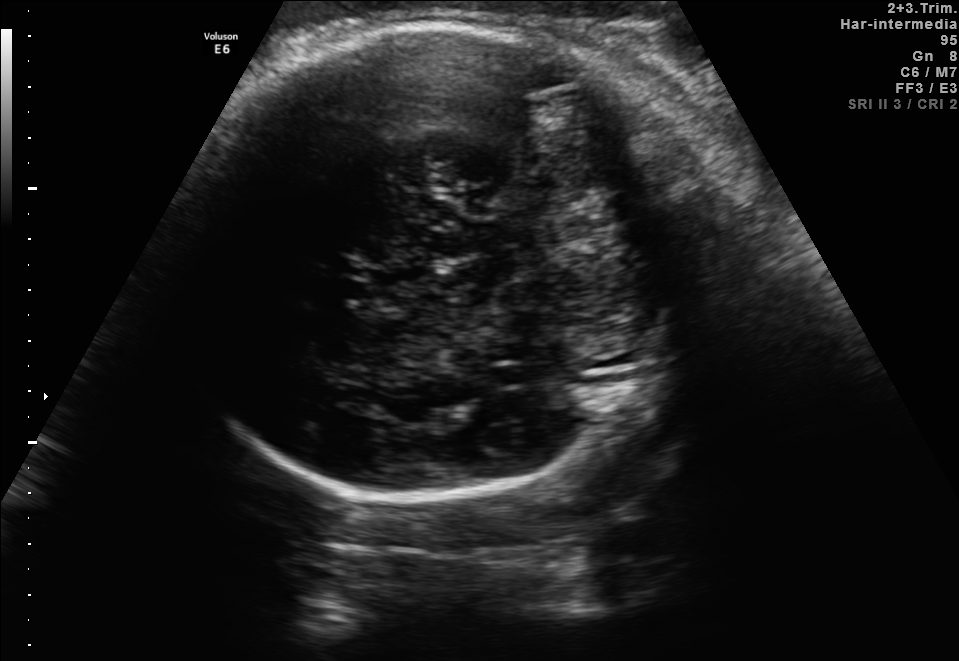
This is a 2D ultrasound frame. Does it show fetal abdomen, fetal brain, fetal femur, fetal thorax, maternal cervix, or other? If it's fetal brain and one of the three standard brain planes (trans-thalamic, trans-cerebellum, trans-ventricular), name which.

Fetal brain (trans-cerebellum plane)